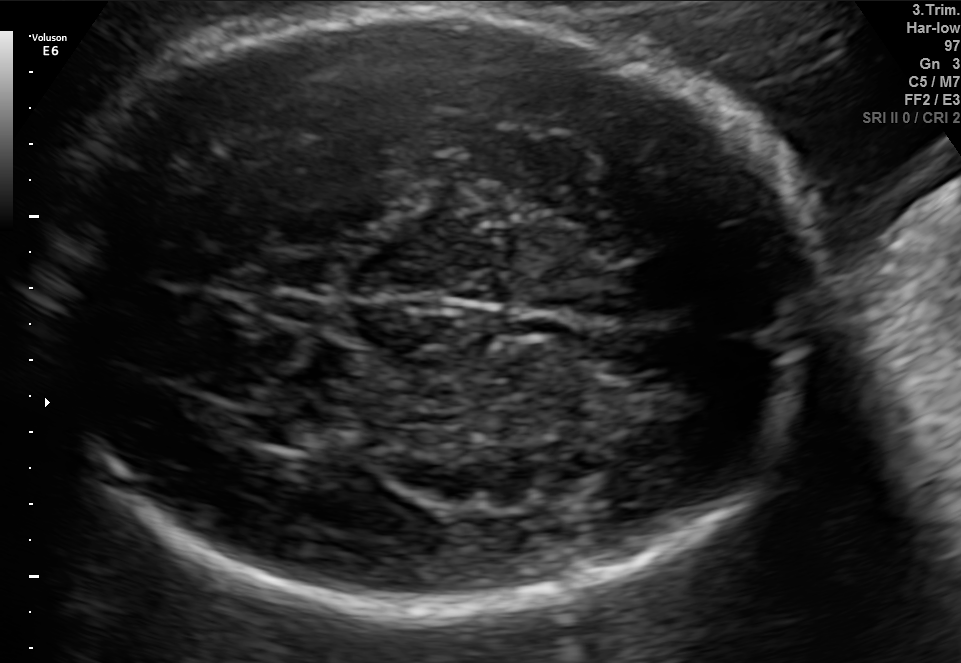
Fetal brain, trans-thalamic plane. Locate the fetal head.

Head: [44,13,817,616]